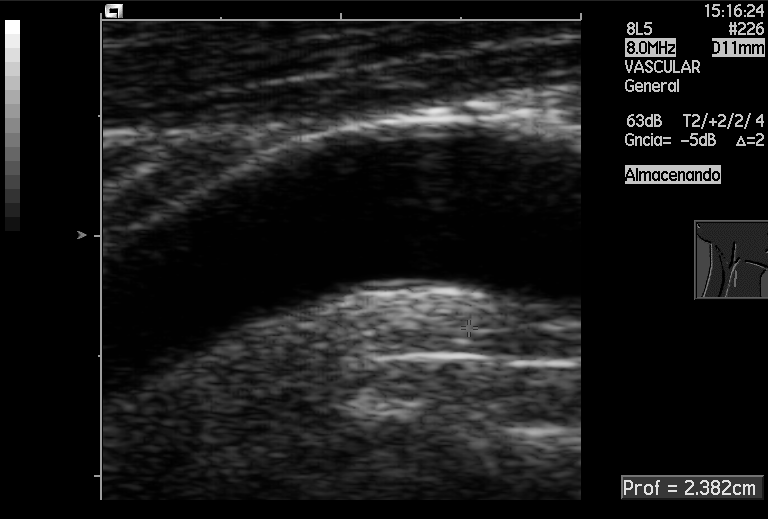
This is a 2D ultrasound frame. Does it show fetal abdomen, fetal brain, fetal femur, fetal thorax, maternal cervix, or other? If it's fetal brain and one of the three standard brain planes (trans-thalamic, trans-cerebellum, trans-ventricular), name which.

Other